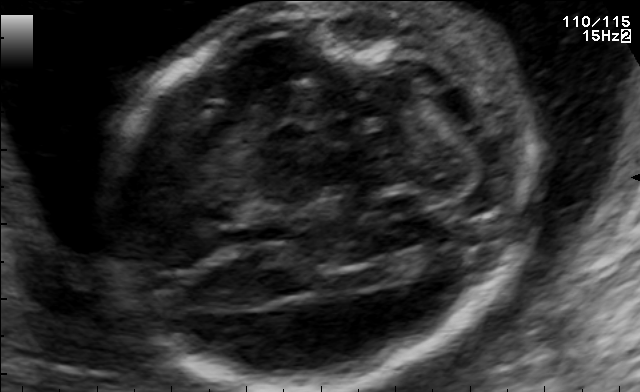
Fetal brain, trans-cerebellum plane. Where is the fetal head?

Head bounding box: [105,4,521,391]